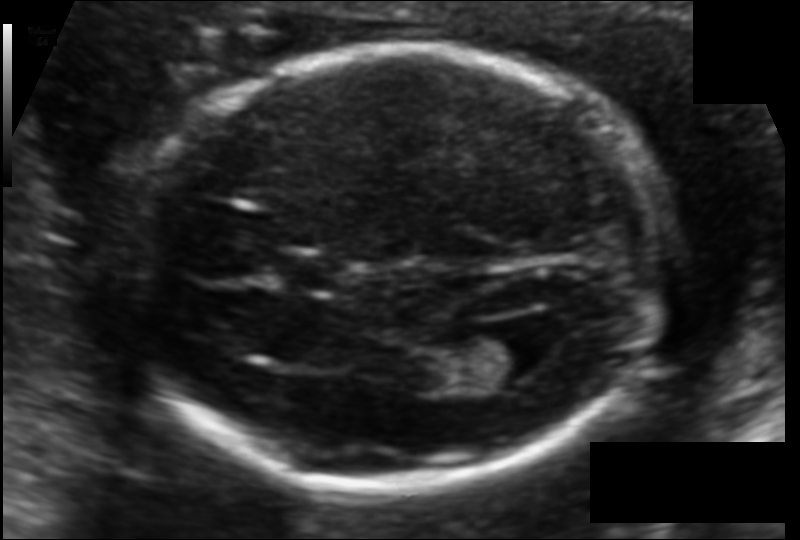
Measure the fetal head circumference shown in this ultrasound image. Image width: 86.5 mm.

Head circumference: 168.9 mm.